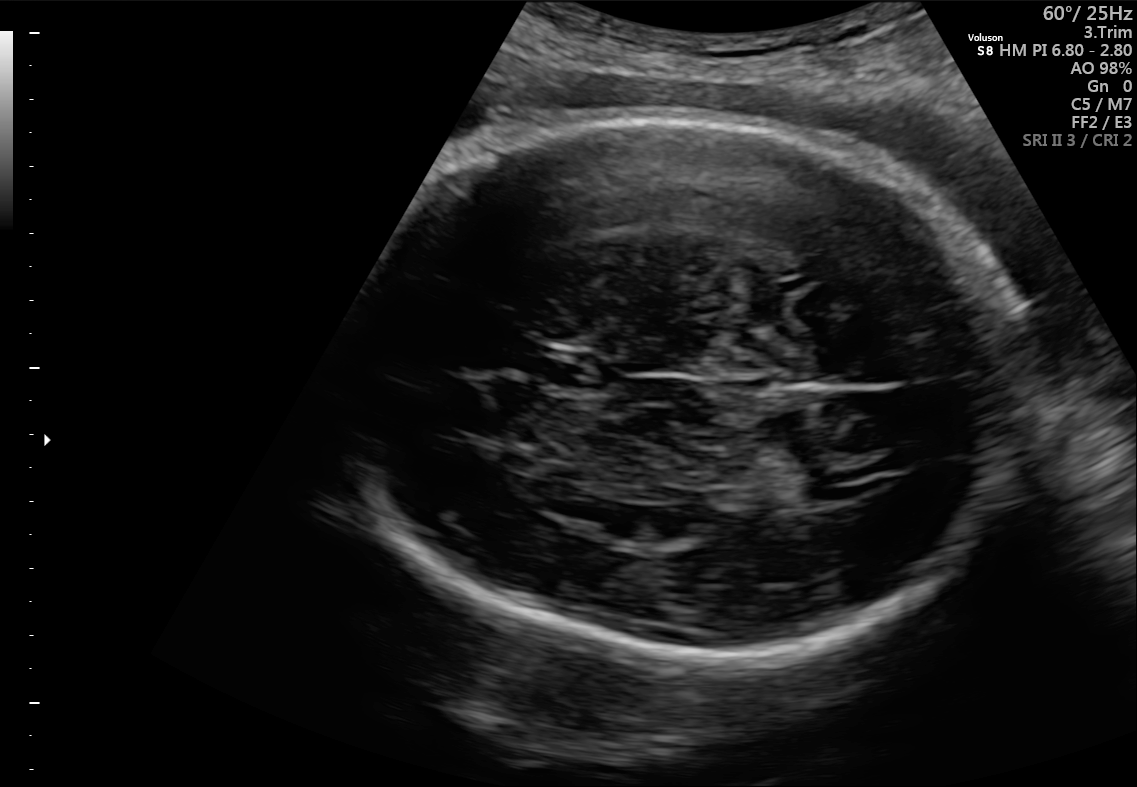
Fetal brain, trans-thalamic plane. Locate the cavum septum pellucidum.

CSP: [544,348,612,393]